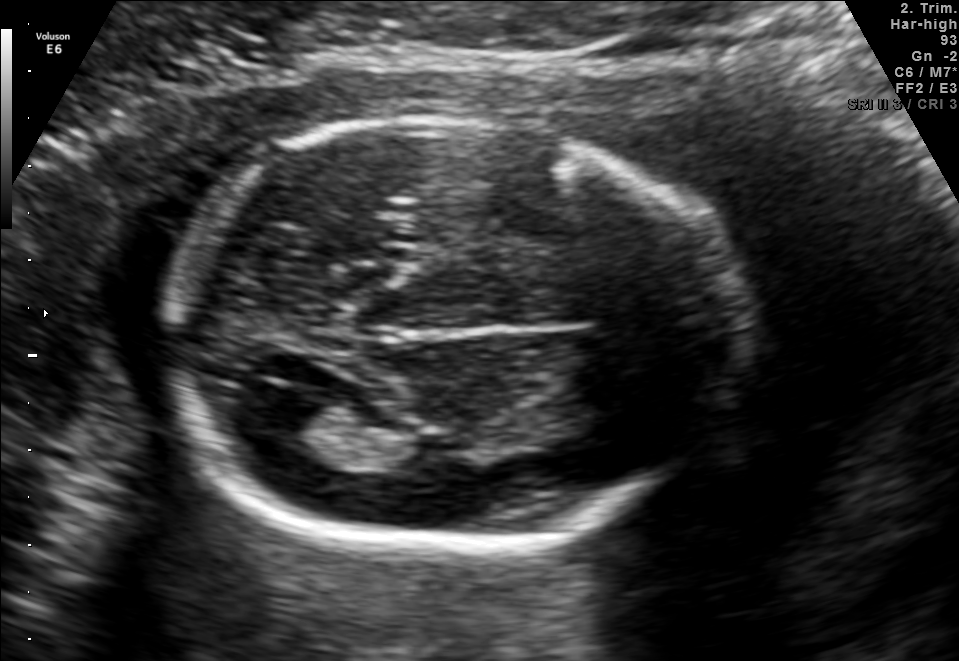
In this fetal brain, trans-ventricular plane, give bounding boxes for the head outline, cavum septum pellucidum (CSP), and lateral ventricle (LV), where visible.

Head: [147,106,746,567]
Lateral ventricle: [247,381,328,446]